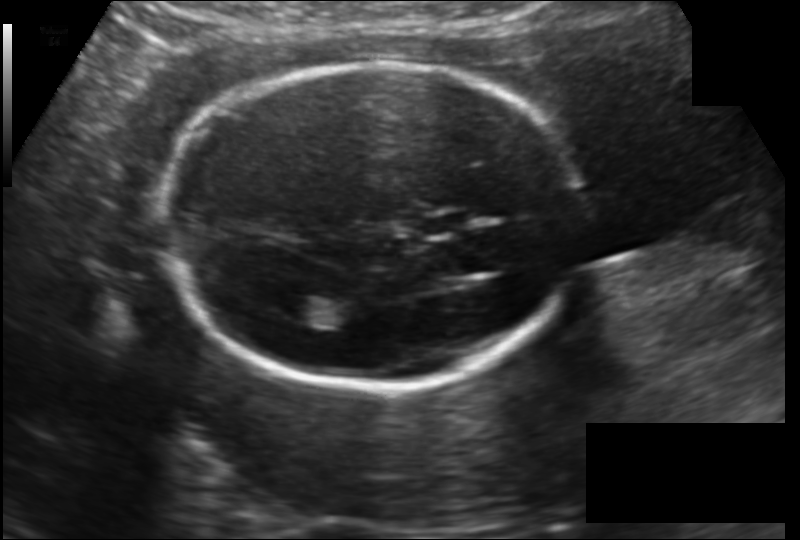
Measure the fetal head circumference shown in this ultrasound image. Image width: 118.1 mm.

Head circumference: 178.8 mm.